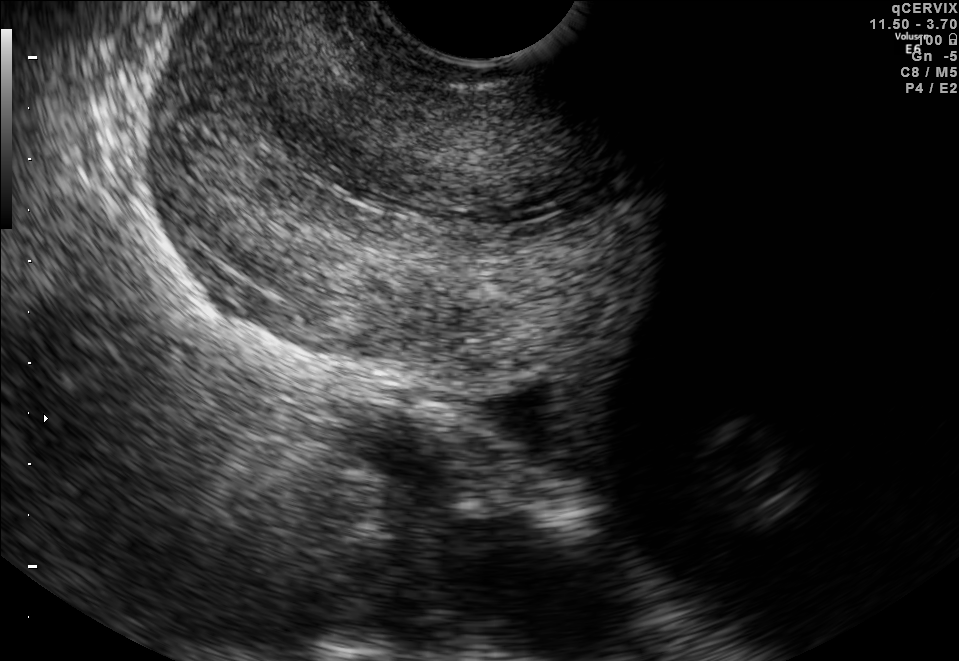
This is a 2D ultrasound frame. Does it show fetal abdomen, fetal brain, fetal femur, fetal thorax, maternal cervix, or other? If it's fetal brain and one of the three standard brain planes (trans-thalamic, trans-cerebellum, trans-ventricular), name which.

Maternal cervix